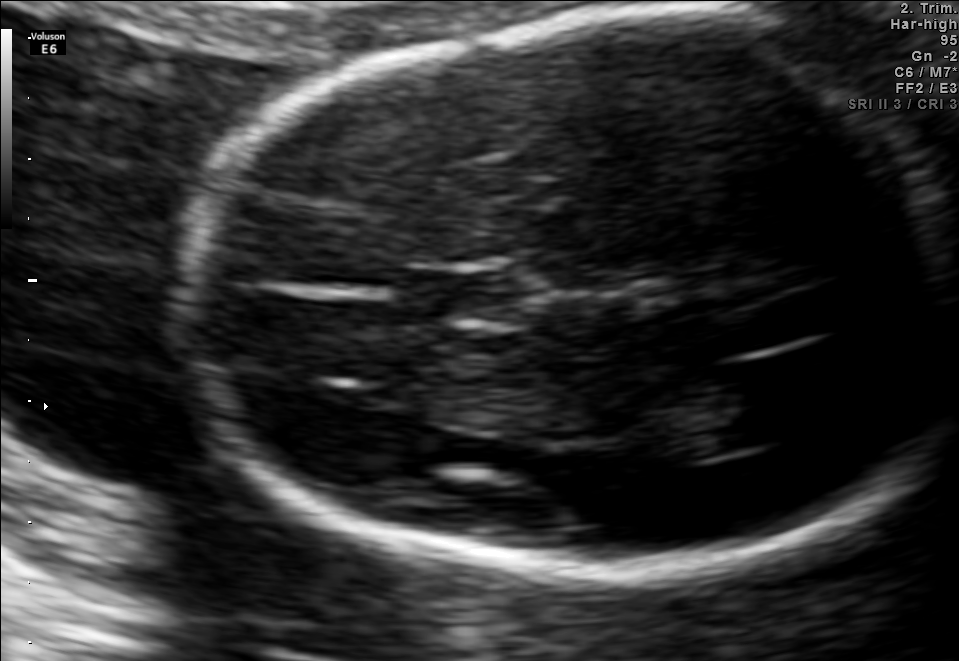
In this fetal brain, trans-thalamic plane, give the bounding box of the fetal head.

[182,19,955,572]